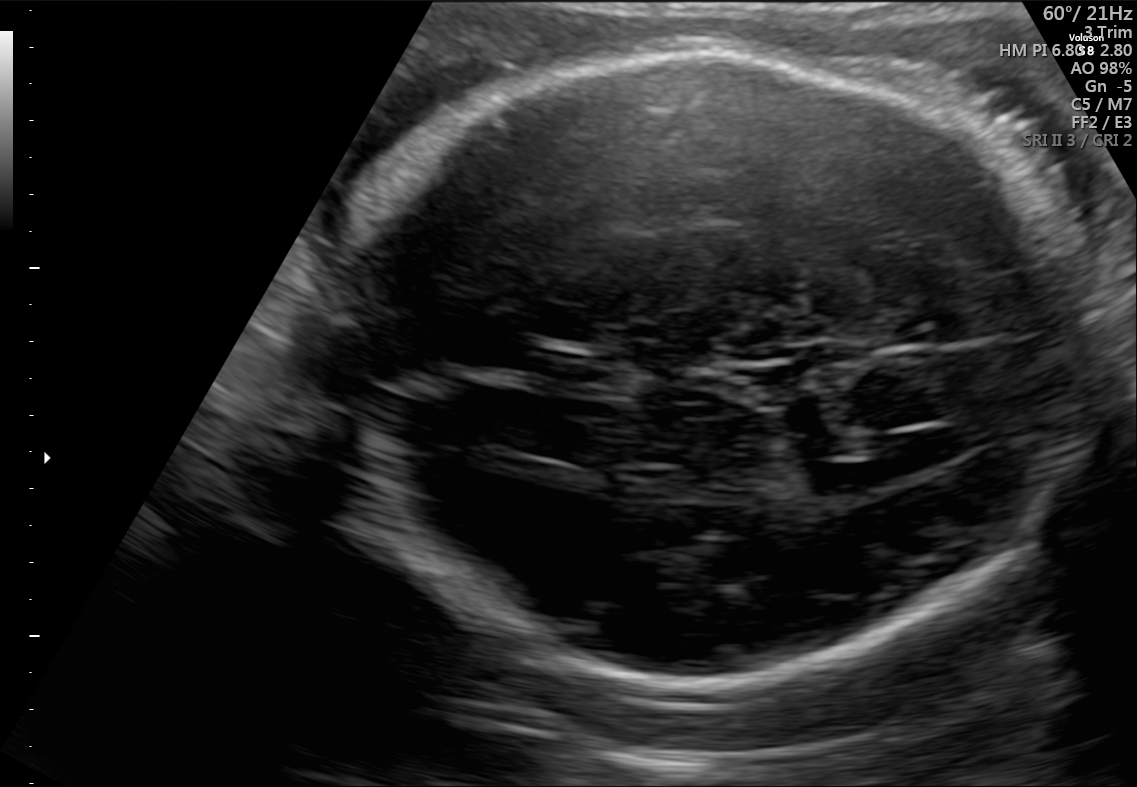
Fetal brain, trans-ventricular plane. Where is the fetal head?

Head bounding box: [315,39,1118,700]